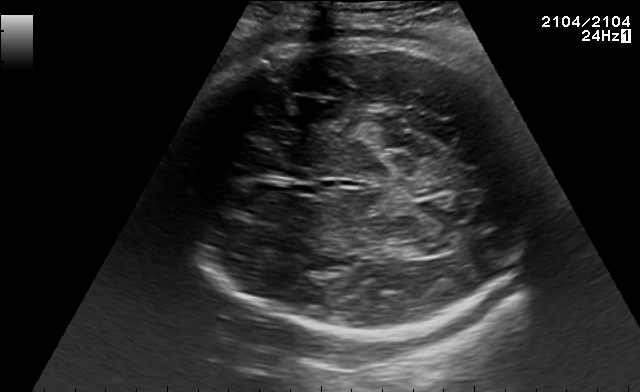
Identify the standard plane in this ultrasound image: fetal abdomen, fetal brain, fetal femur, fetal thorax, maternal cervix, or other. If it's fetal brain and one of the three standard brain planes (trans-thalamic, trans-cerebellum, trans-ventricular), name which.

Fetal brain (trans-thalamic plane)